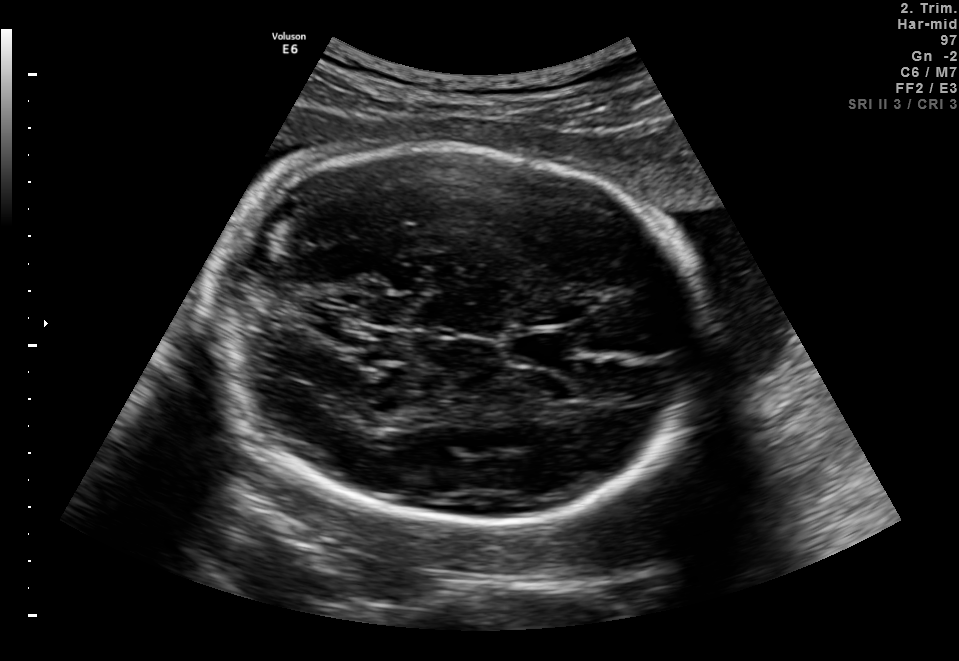
Fetal brain, trans-thalamic plane. Locate the fetal head and, if visible, the cavum septum pellucidum (CSP) and lateral ventricle (LV). Give bounding boxes as [x1,y1,x2,y2].

Head: [214,145,719,530]
CSP: [512,333,575,365]